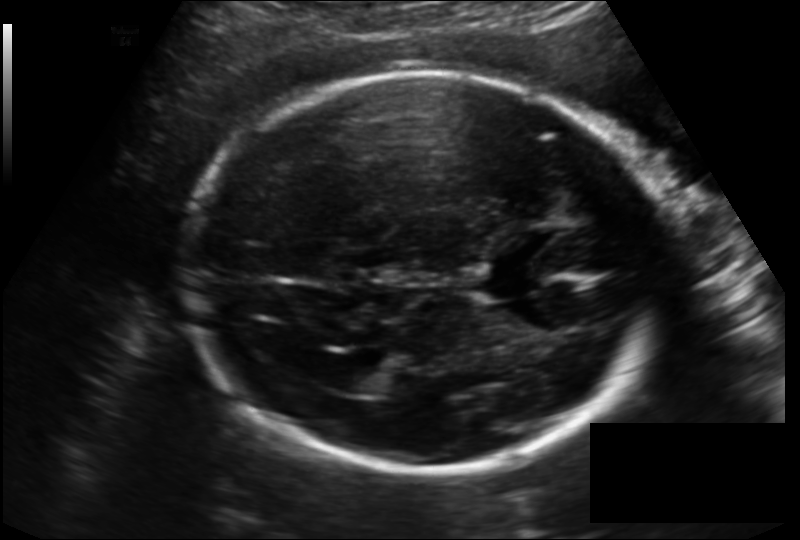
Estimate the fetal head circumference from this 2D ultrasound.

Head circumference: 234.9 mm (image width 133.1 mm).